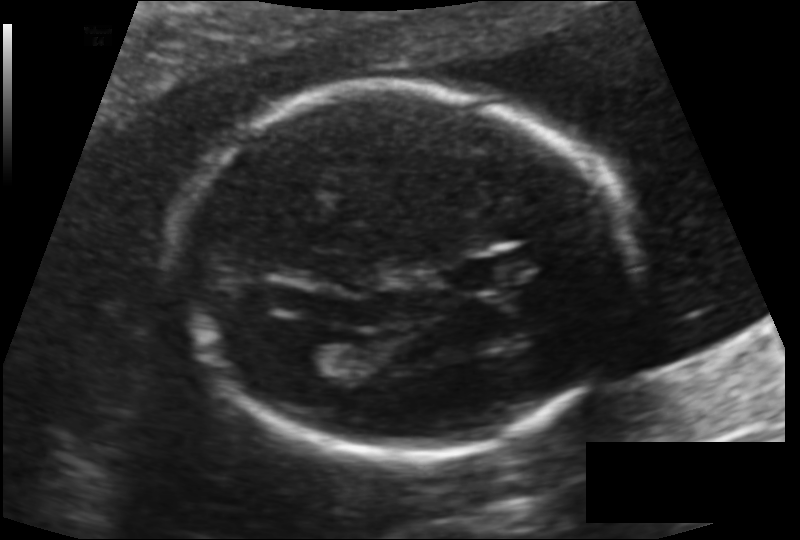
Measure the fetal head circumference shown in this ultrasound image. Image width: 104.6 mm.

Head circumference: 175.8 mm.